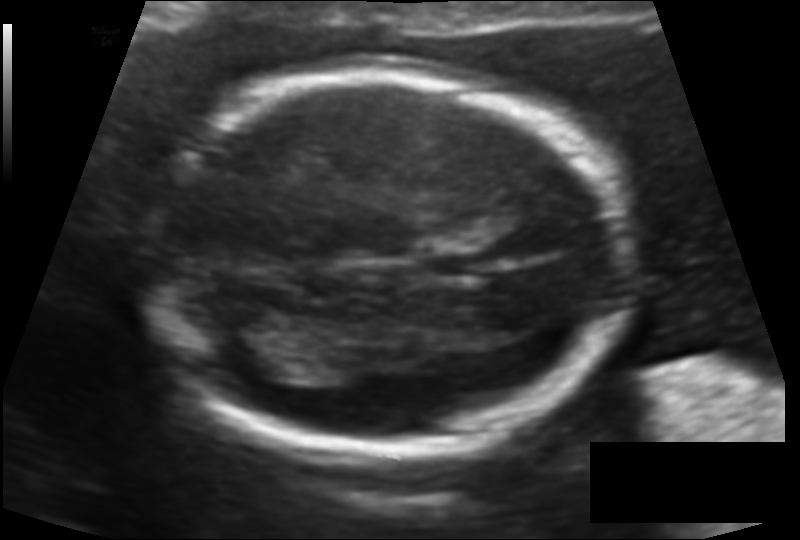
From this fetal ultrasound, estimate the head circumference (image width 92.6 mm).

Head circumference: 159.5 mm.